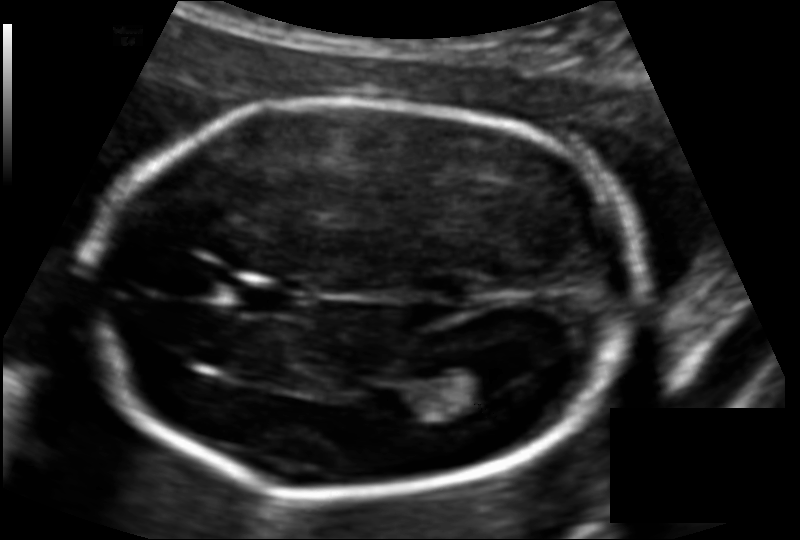
Fetal head ultrasound. Image width: 93.9 mm. Where is the lateral ventricle?

Lateral ventricle bounding box: [423,347,516,417]